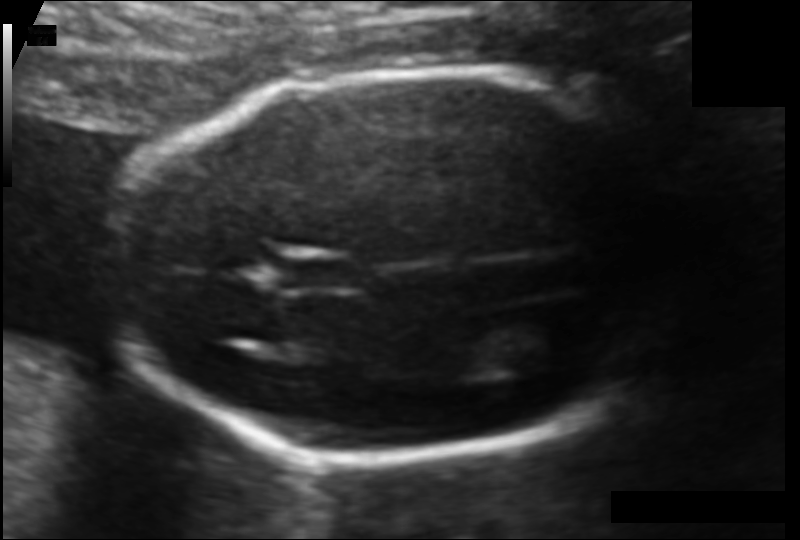
What is the fetal head circumference? Image width is 82.3 mm.

159.6 mm